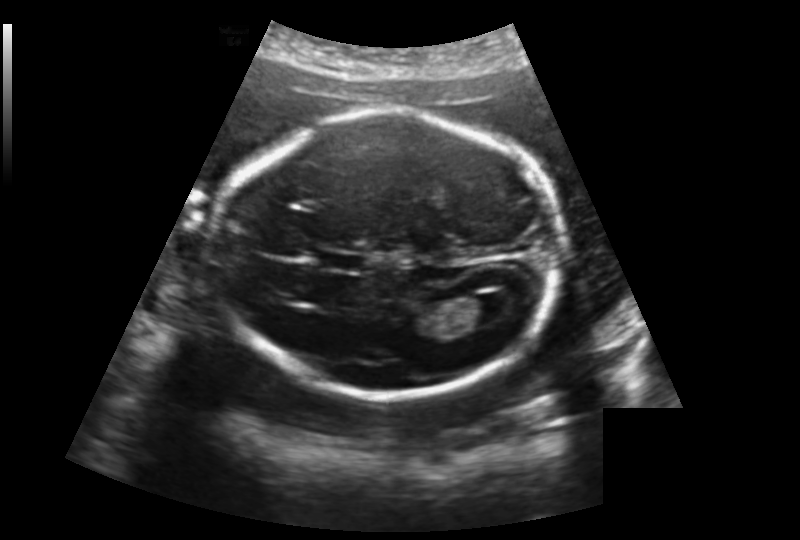
Fetal head ultrasound. Image width: 150.3 mm. Where is the fetal head?

Head bounding box: [214,114,563,394]